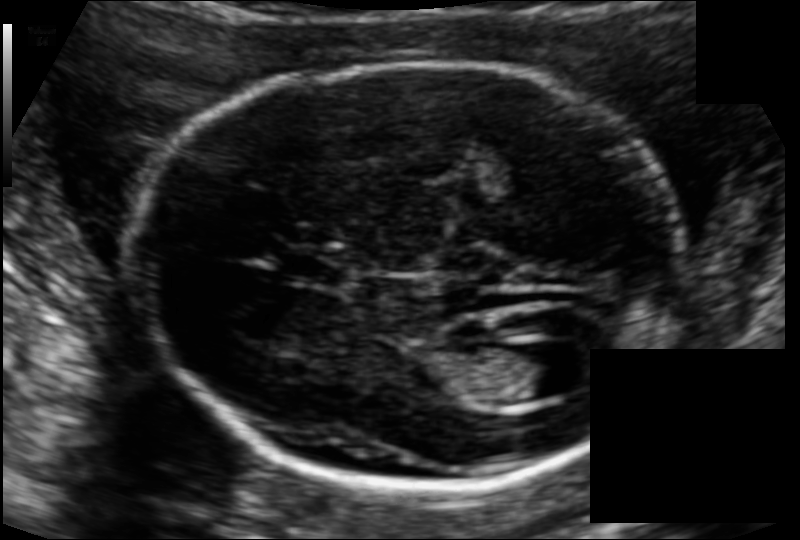
Fetal head ultrasound. Image width: 88.5 mm. Locate the fetal head and, if visible, the cavum septum pellucidum (CSP) and lateral ventricle (LV). Give bounding boxes as [x1,y1,x2,y2].

Head: [123,65,692,484]
CSP: [277,248,345,285]
Lateral ventricle: [497,338,581,404]